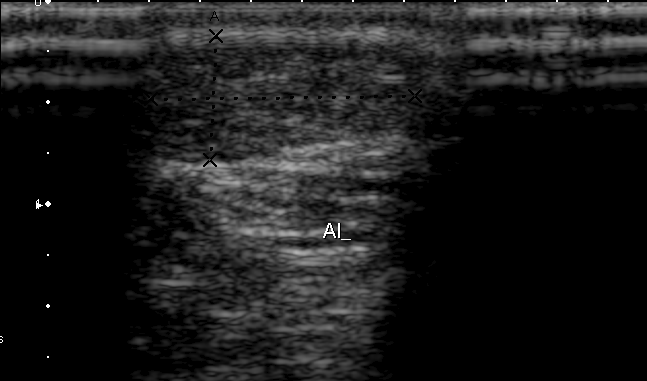
Classify this ultrasound image as one of these — fetal abdomen, fetal brain, fetal femur, fetal thorax, maternal cervix, or other. If it's fetal brain and one of the three standard brain planes (trans-thalamic, trans-cerebellum, trans-ventricular), name which.

Other